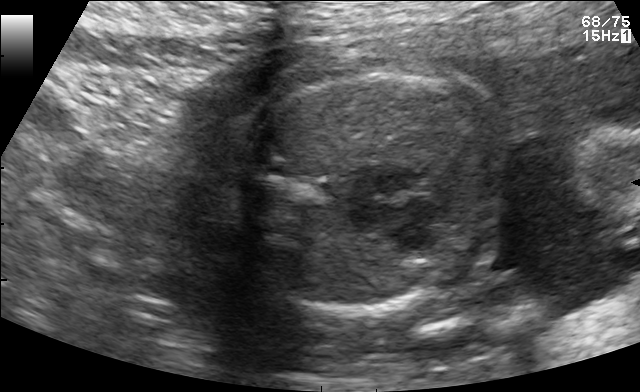
This is a 2D ultrasound frame. Does it show fetal abdomen, fetal brain, fetal femur, fetal thorax, maternal cervix, or other? If it's fetal brain and one of the three standard brain planes (trans-thalamic, trans-cerebellum, trans-ventricular), name which.

Fetal thorax